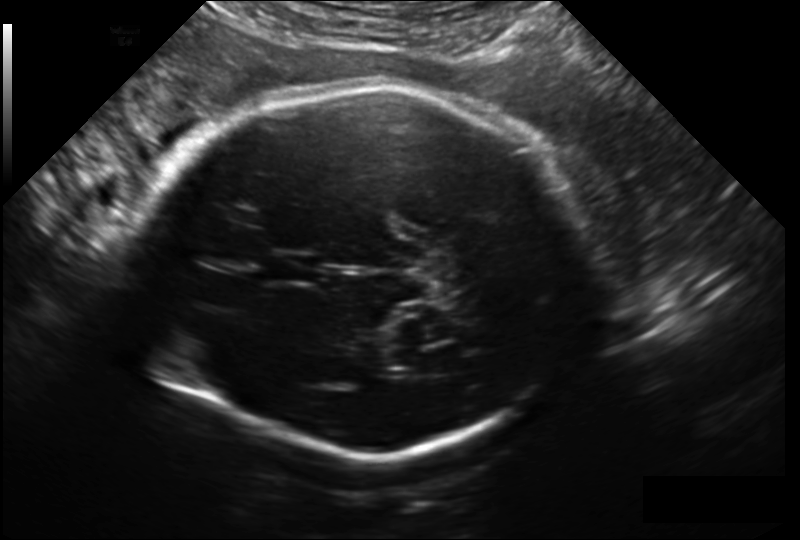
Fetal head ultrasound. Image width: 167.2 mm. Give [x1,y1,x2,y2] bounding boxes for each visible structure among: fetal head, CSP, LV.

Head: [136,86,589,454]
CSP: [266,251,320,284]
Lateral ventricle: [386,349,443,376]